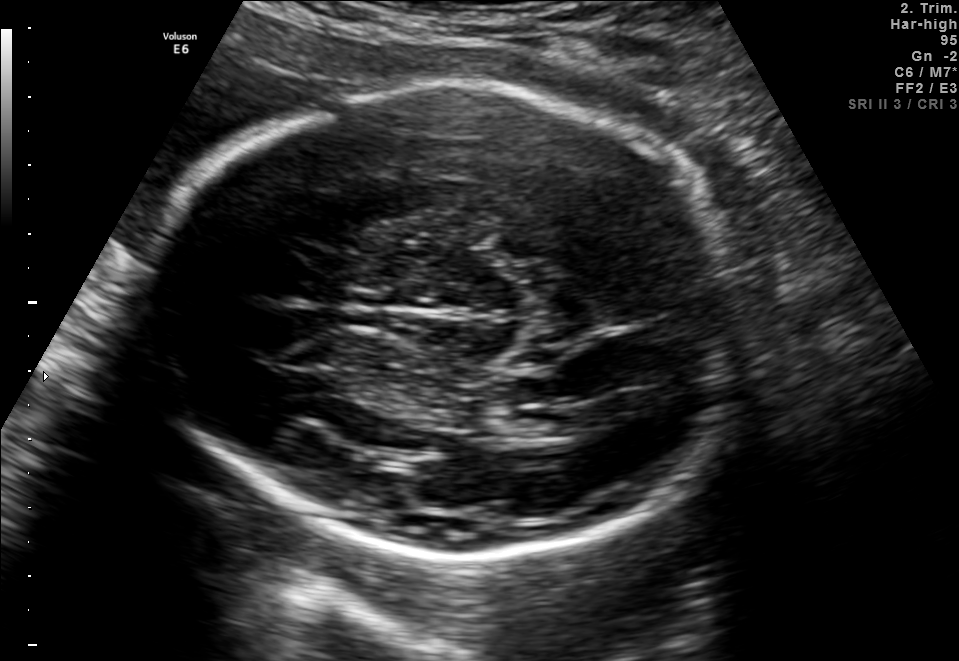
Fetal brain, trans-thalamic plane. Locate the fetal head.

Head: [155,85,752,552]